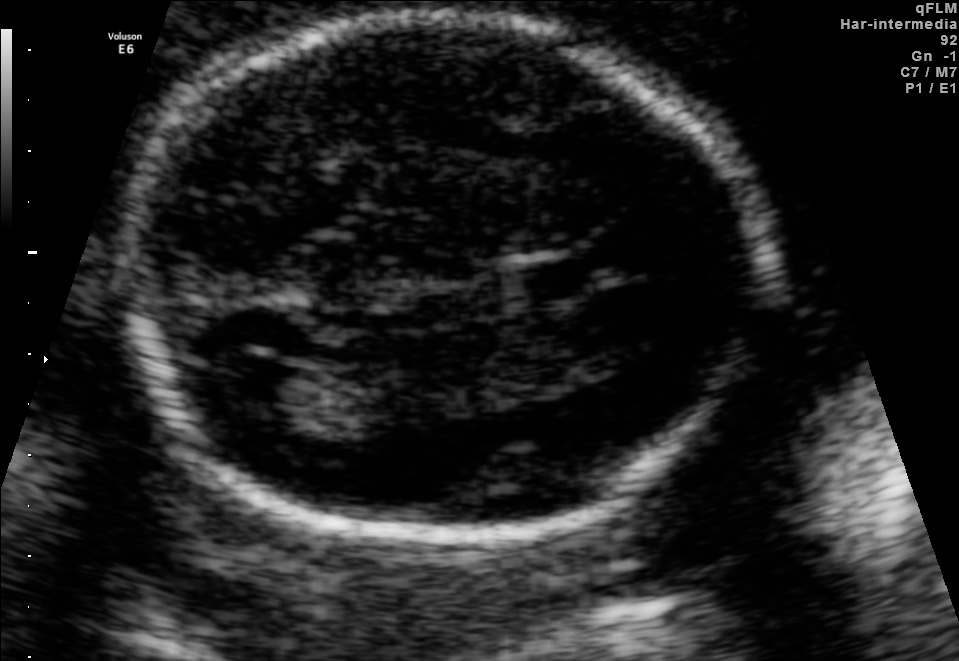
Fetal brain, trans-ventricular plane. Give [x1,y1,x2,y2] bounding boxes for each visible structure among: fetal head, CSP, LV.

Head: [101,6,796,561]
CSP: [498,241,612,316]
Lateral ventricle: [210,352,325,420]